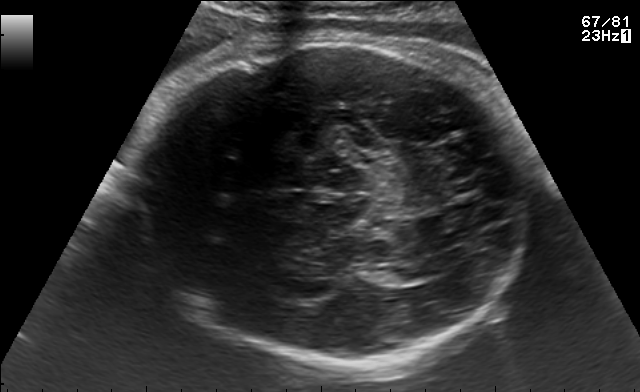
Which standard ultrasound plane is shown: fetal abdomen, fetal brain, fetal femur, fetal thorax, maternal cervix, or other? If it's fetal brain and one of the three standard brain planes (trans-thalamic, trans-cerebellum, trans-ventricular), name which.

Fetal brain (trans-thalamic plane)